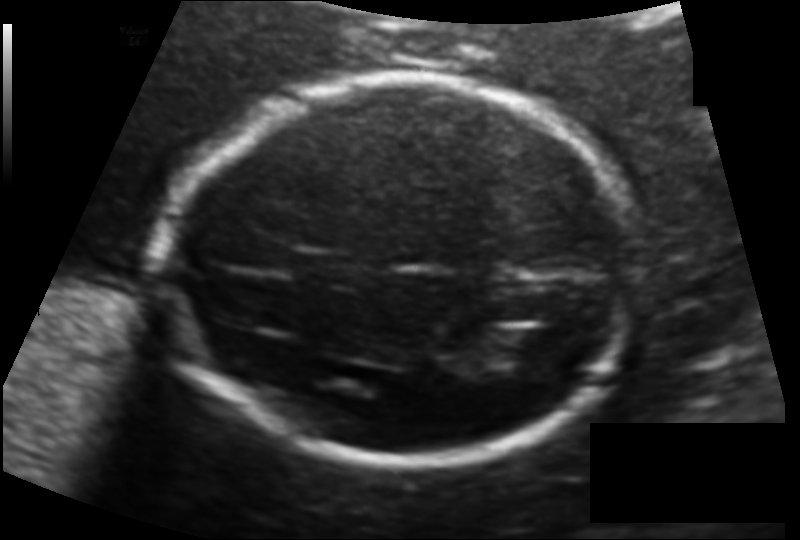
Fetal head ultrasound. Image width: 98.0 mm. Where is the cavum septum pellucidum?

CSP bounding box: [293,245,365,290]